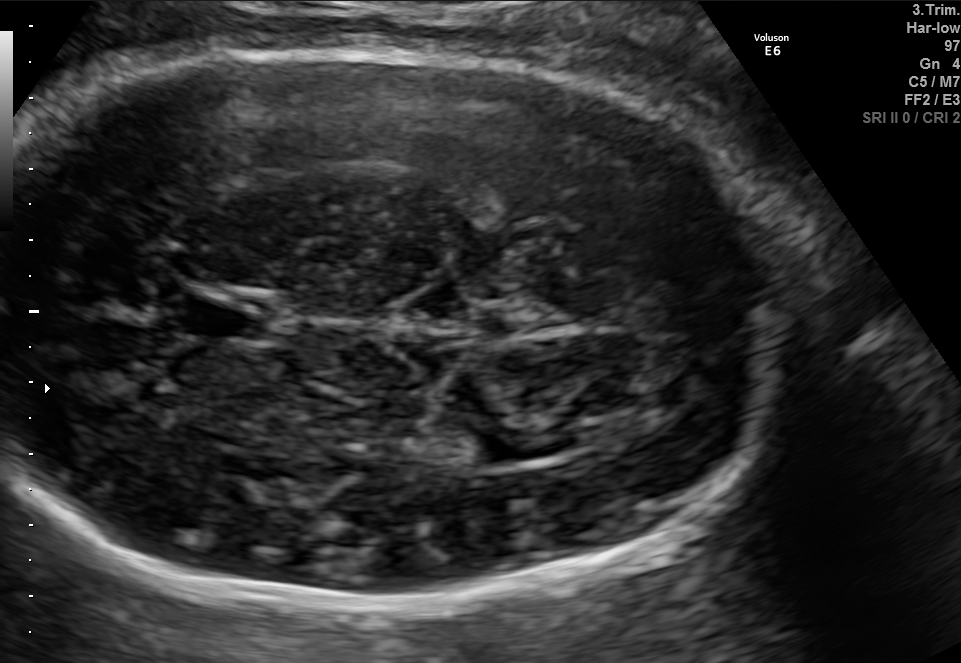
Fetal brain, trans-thalamic plane. Locate the fetal head.

Head: [4,49,789,614]